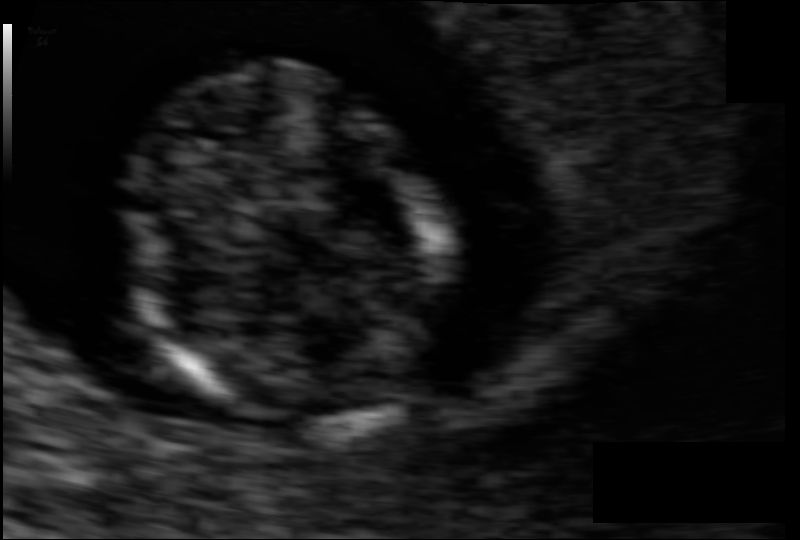
Fetal head ultrasound. Image width: 51.3 mm. Where is the fetal head?

Head bounding box: [123,75,450,429]